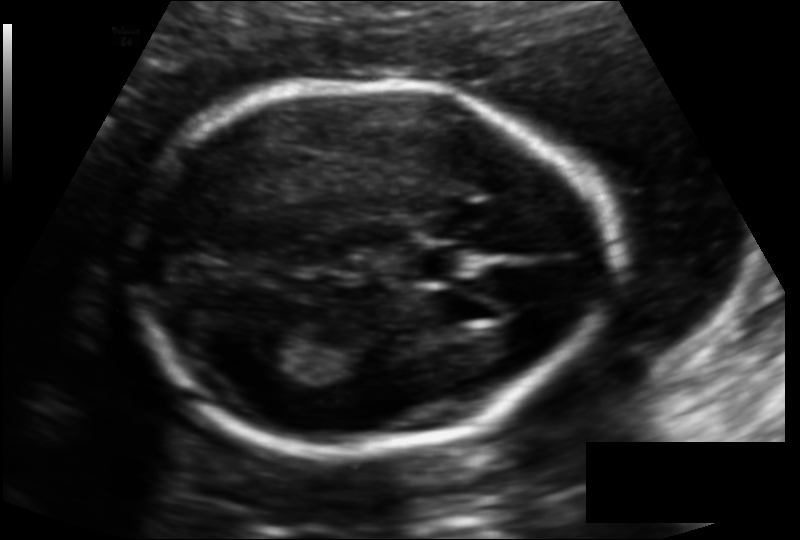
Fetal head ultrasound. Image width: 96.8 mm. Give [x1,y1,x2,y2] bounding boxes for each visible structure among: fetal head, CSP, LV.

Head: [127,84,605,451]
CSP: [406,242,468,282]
Lateral ventricle: [248,326,307,367]